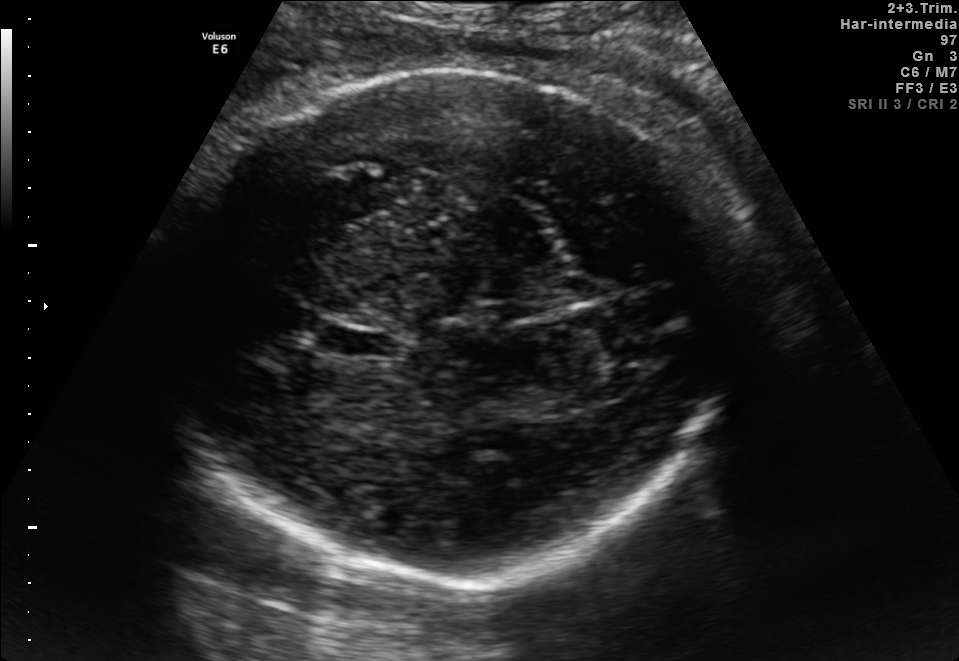
Fetal brain, trans-thalamic plane. Locate the fetal head and, if visible, the cavum septum pellucidum (CSP) and lateral ventricle (LV). Give bounding boxes as [x1,y1,x2,y2].

Head: [163,66,738,581]
CSP: [331,325,404,361]